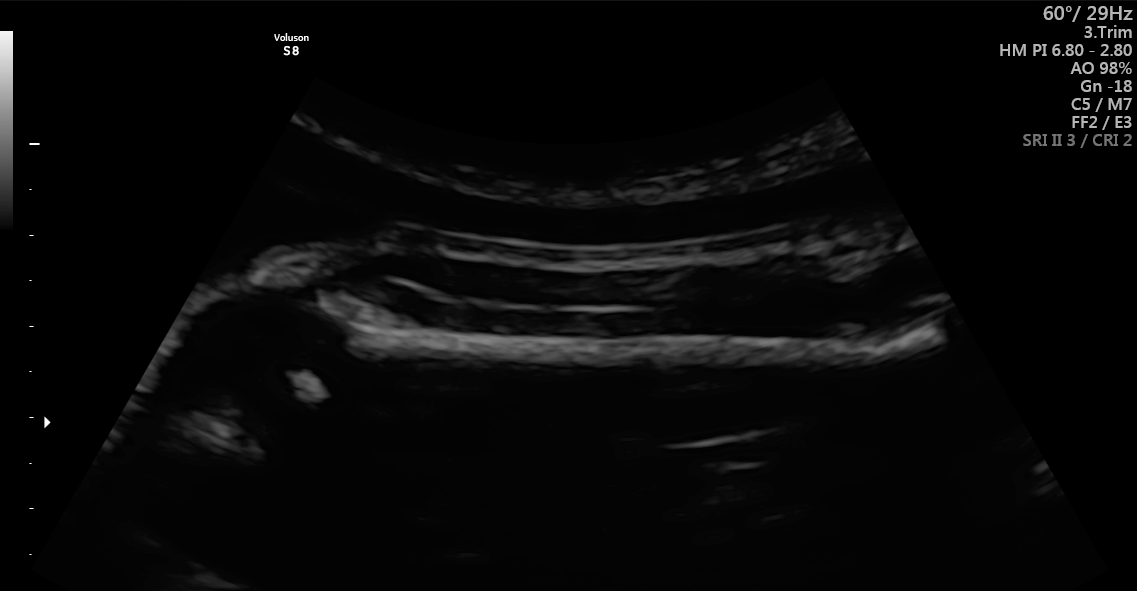
Classify this ultrasound image as one of these — fetal abdomen, fetal brain, fetal femur, fetal thorax, maternal cervix, or other. If it's fetal brain and one of the three standard brain planes (trans-thalamic, trans-cerebellum, trans-ventricular), name which.

Fetal femur